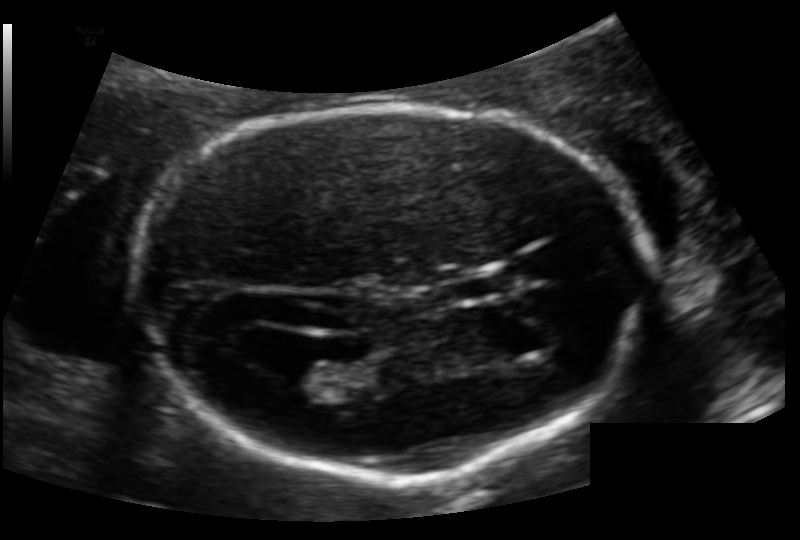
In this fetal head ultrasound, give the bounding box of the fetal head. Image width: 99.1 mm.

[148,106,646,480]